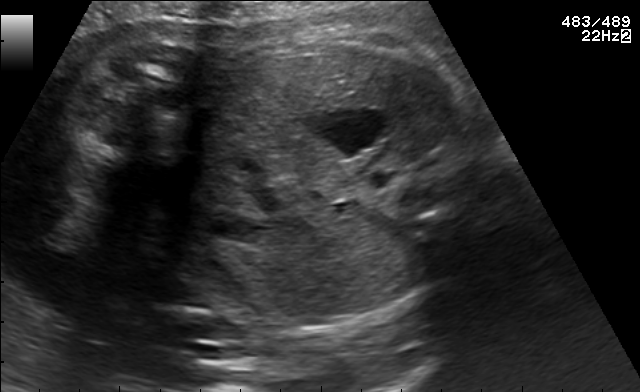
Identify the standard plane in this ultrasound image: fetal abdomen, fetal brain, fetal femur, fetal thorax, maternal cervix, or other. If it's fetal brain and one of the three standard brain planes (trans-thalamic, trans-cerebellum, trans-ventricular), name which.

Fetal abdomen